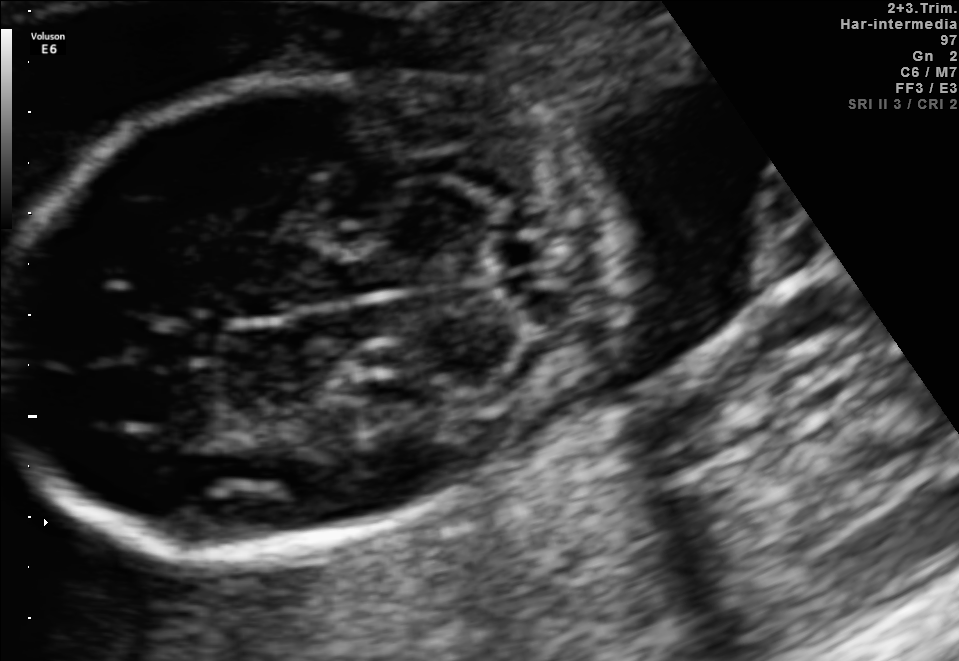
Fetal brain, trans-cerebellum plane. Locate the fetal head.

Head: [3,71,612,550]